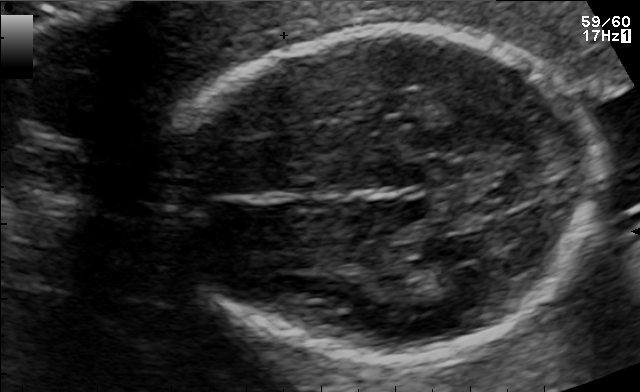
Fetal brain, trans-thalamic plane. Give [x1,y1,x2,y2] bounding boxes for each visible structure among: fetal head, CSP, LV.

Head: [169,27,599,362]